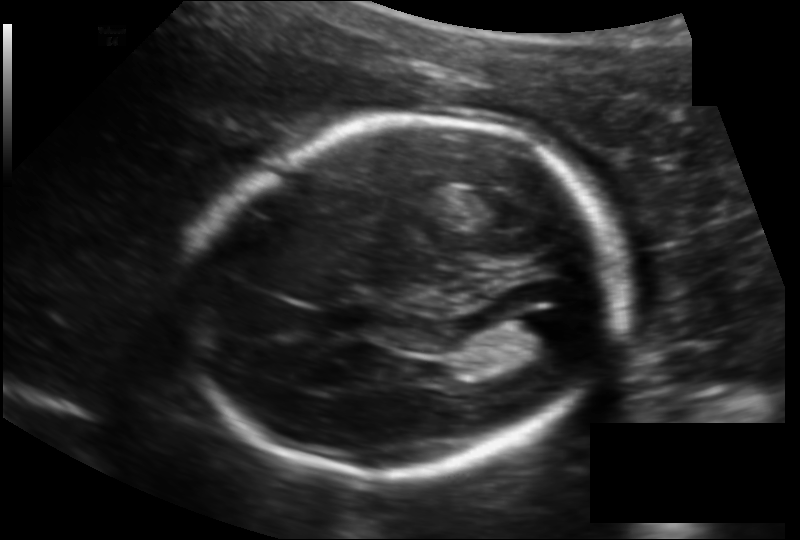
Estimate the fetal head circumference from this 2D ultrasound.

Head circumference: 185.8 mm (image width 115.9 mm).